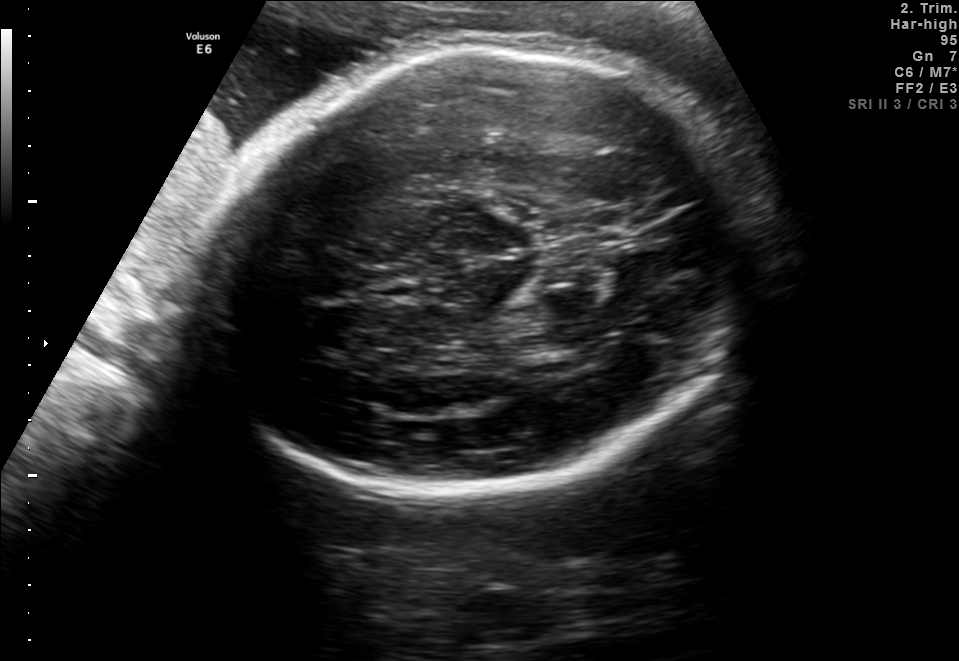
Fetal brain, trans-thalamic plane. Where is the fetal head?

Head bounding box: [199,41,754,498]